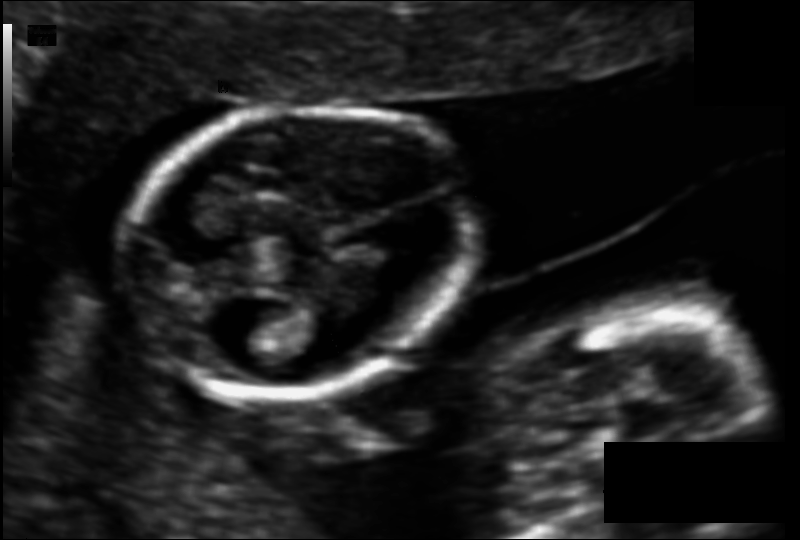
Fetal head ultrasound. Image width: 76.3 mm. Where is the fetal head?

Head bounding box: [123,105,474,395]